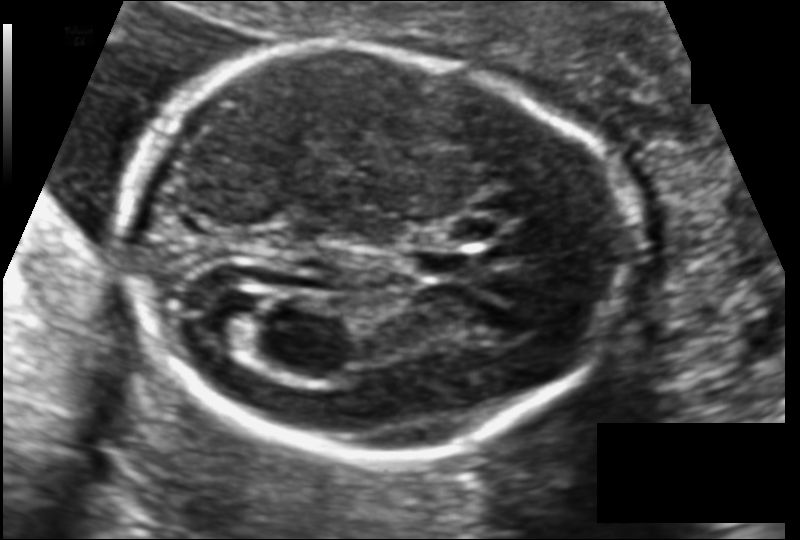
In this fetal head ultrasound, give bounding boxes for the head outline, cavum septum pellucidum (CSP), and lateral ventricle (LV), where visible. Image width: 93.1 mm.

Head: [123,49,622,458]
CSP: [409,248,473,278]
Lateral ventricle: [189,282,271,356]